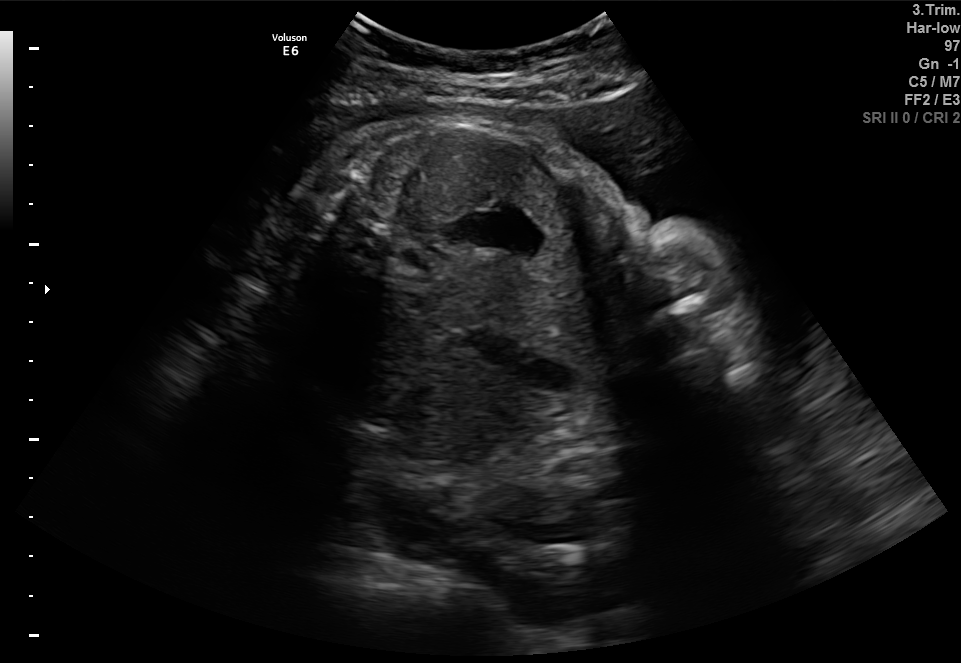
This is a 2D ultrasound frame. Does it show fetal abdomen, fetal brain, fetal femur, fetal thorax, maternal cervix, or other? If it's fetal brain and one of the three standard brain planes (trans-thalamic, trans-cerebellum, trans-ventricular), name which.

Fetal abdomen